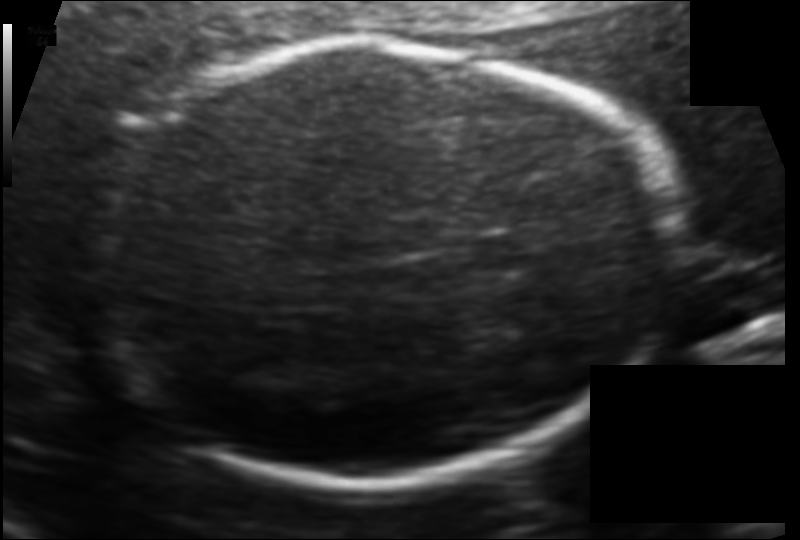
What is the fetal head circumference? Image width is 91.1 mm.

187.5 mm